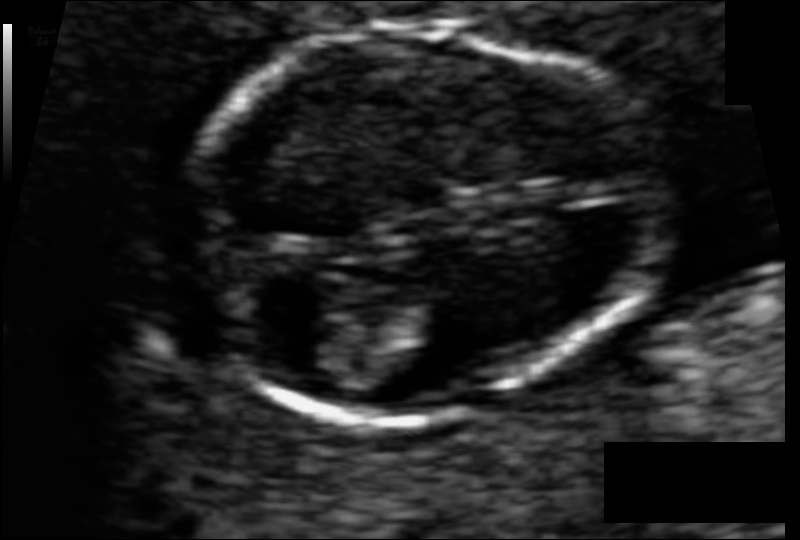
Fetal head ultrasound. Image width: 43.8 mm. Locate the fetal head and, if visible, the cavum septum pellucidum (CSP) and lateral ventricle (LV). Give bounding boxes as [x1,y1,x2,y2].

Head: [185,18,652,419]